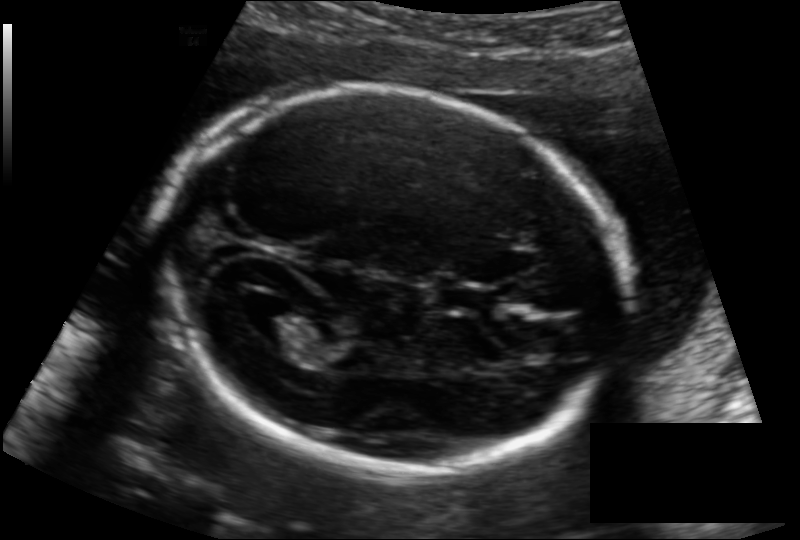
Fetal head ultrasound. Image width: 106.5 mm. Locate the fetal head and, if visible, the cavum septum pellucidum (CSP) and lateral ventricle (LV). Give bounding boxes as [x1,y1,x2,y2].

Head: [162,89,625,472]
CSP: [439,283,499,315]
Lateral ventricle: [240,288,324,363]